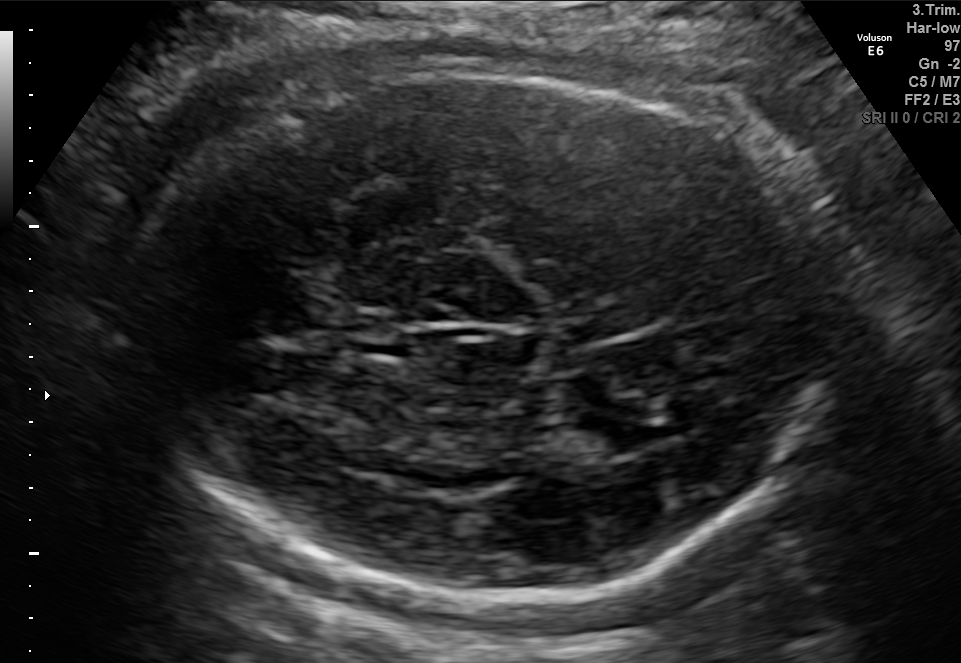
Fetal brain, trans-thalamic plane. Locate the fetal head and, if visible, the cavum septum pellucidum (CSP) and lateral ventricle (LV). Give bounding boxes as [x1,y1,x2,y2].

Head: [131,66,830,611]
CSP: [351,336,417,360]
Lateral ventricle: [560,401,662,473]